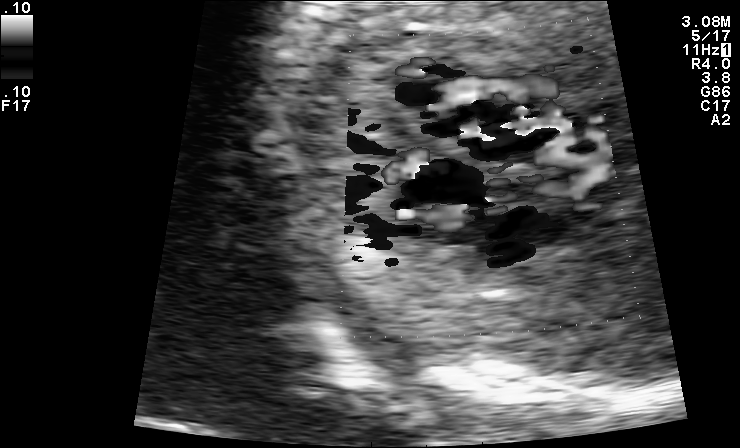
Which standard ultrasound plane is shown: fetal abdomen, fetal brain, fetal femur, fetal thorax, maternal cervix, or other? If it's fetal brain and one of the three standard brain planes (trans-thalamic, trans-cerebellum, trans-ventricular), name which.

Other